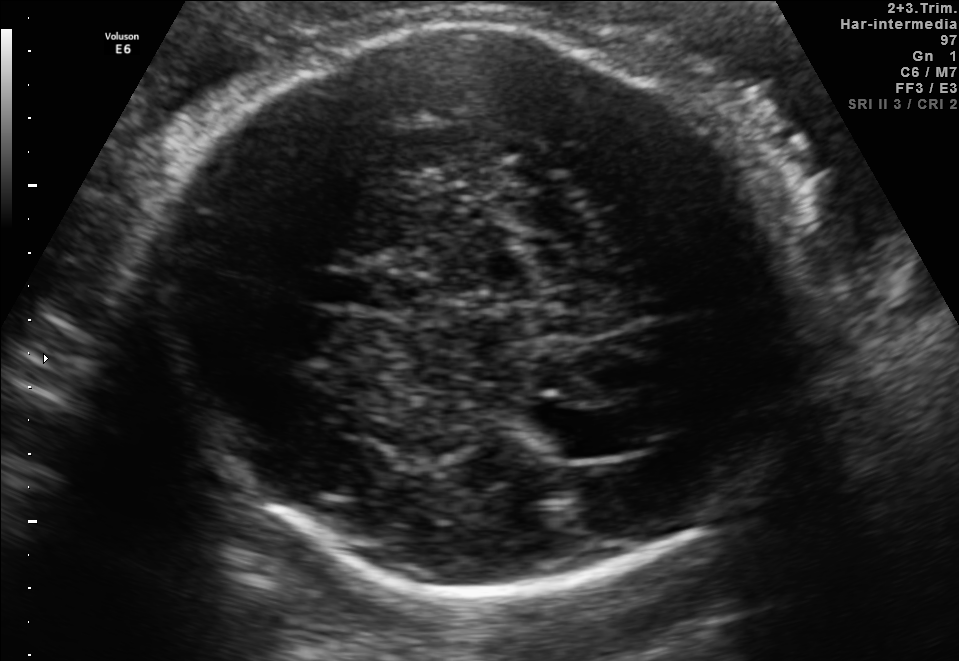
Fetal brain, trans-thalamic plane. Where is the lateral ventricle?

Lateral ventricle bounding box: [537,405,631,463]